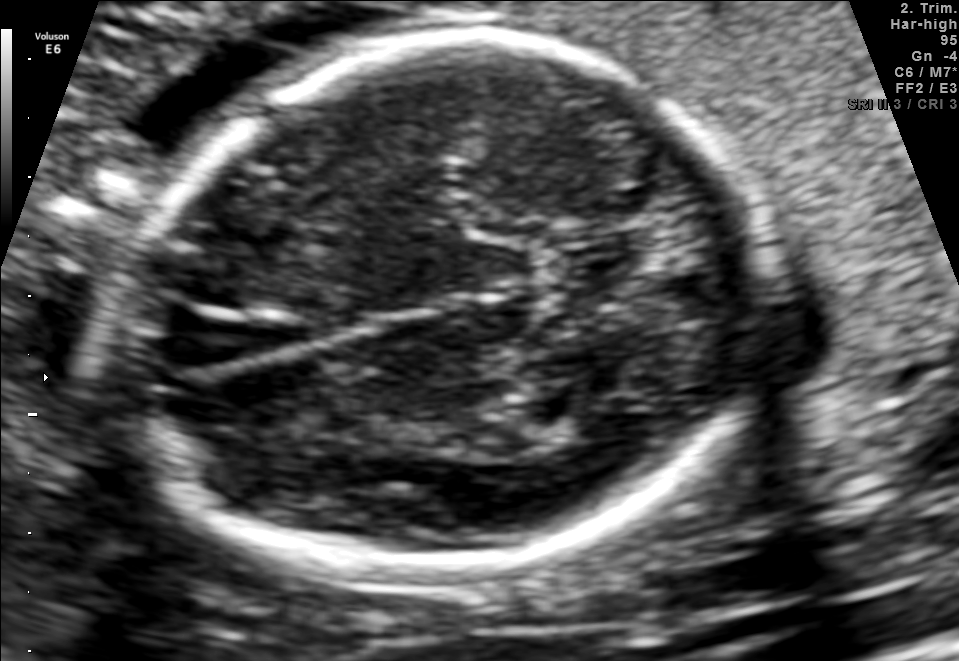
Which standard ultrasound plane is shown: fetal abdomen, fetal brain, fetal femur, fetal thorax, maternal cervix, or other? If it's fetal brain and one of the three standard brain planes (trans-thalamic, trans-cerebellum, trans-ventricular), name which.

Fetal brain (trans-thalamic plane)